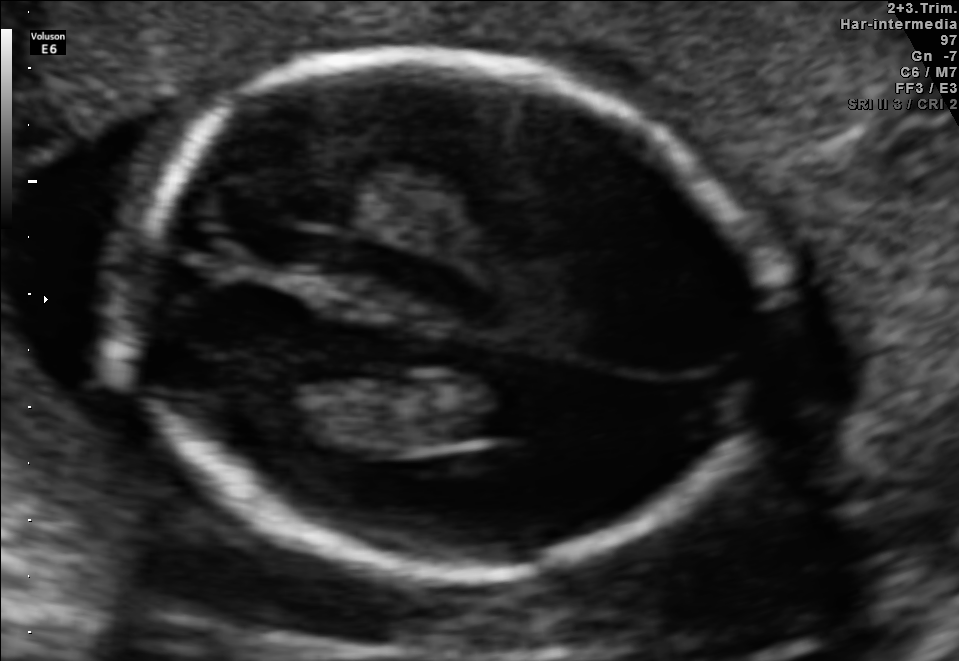
Fetal brain, trans-ventricular plane. Locate the fetal head and, if visible, the cavum septum pellucidum (CSP) and lateral ventricle (LV). Give bounding boxes as [x1,y1,x2,y2].

Head: [91,42,796,591]